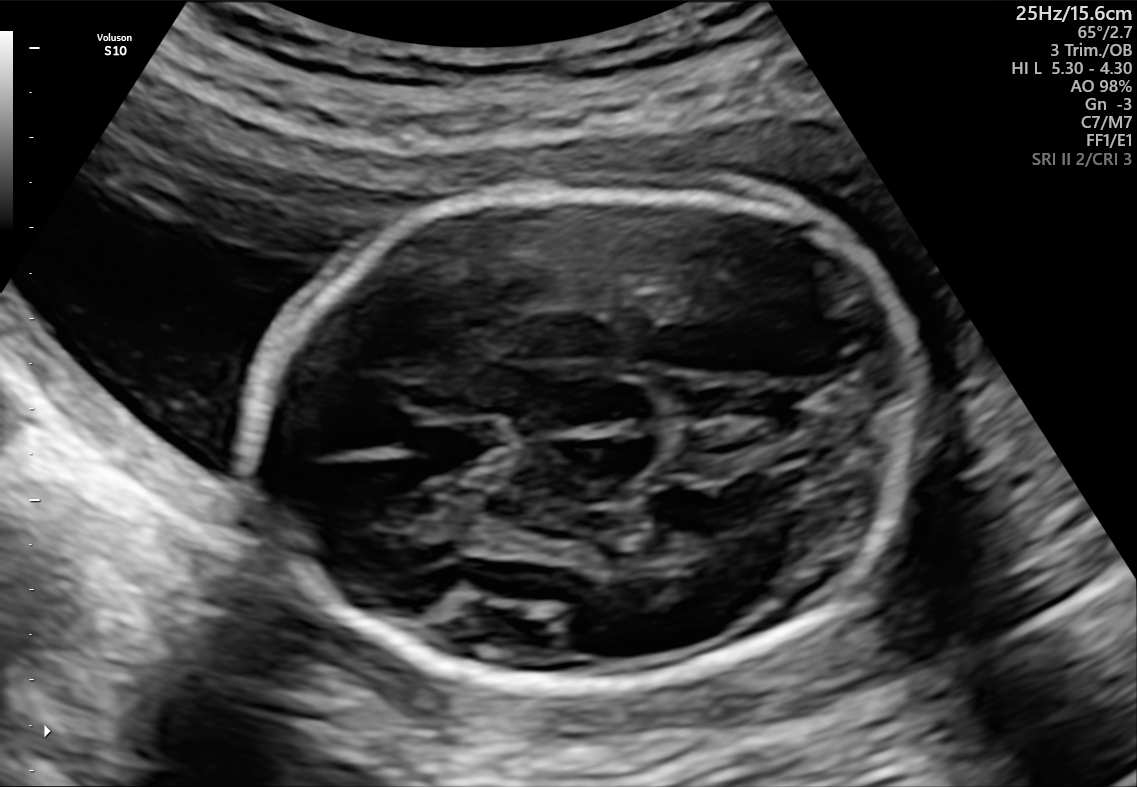
Fetal brain, trans-thalamic plane. Locate the cavum septum pellucidum.

CSP: [416,414,512,476]